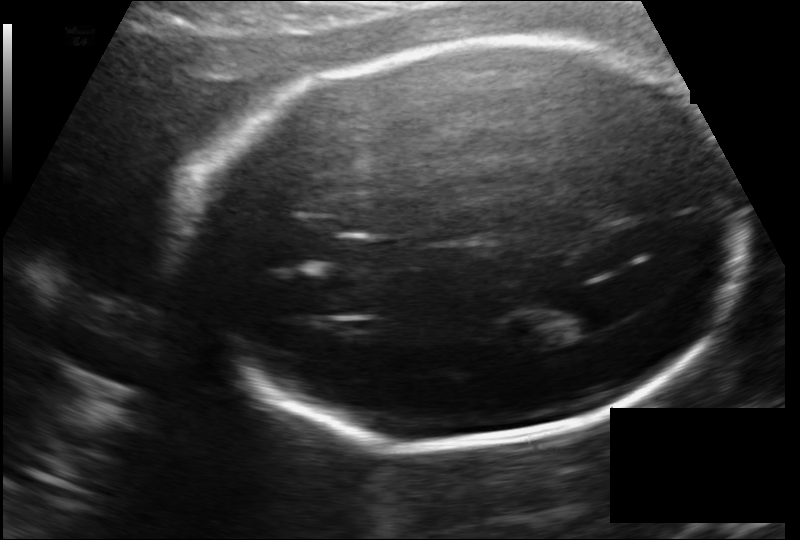
From this fetal ultrasound, estimate the head circumference (image width 112.6 mm).

Head circumference: 225.8 mm.